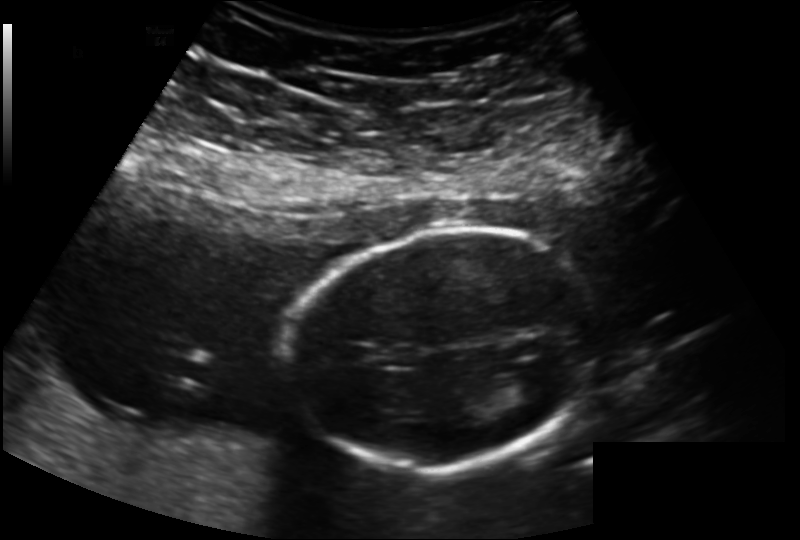
Fetal head ultrasound. Image width: 130.7 mm. Locate the fetal head and, if visible, the cavum septum pellucidum (CSP) and lateral ventricle (LV). Give bounding boxes as [x1,y1,x2,y2].

Head: [294,229,597,470]
Lateral ventricle: [508,362,559,406]